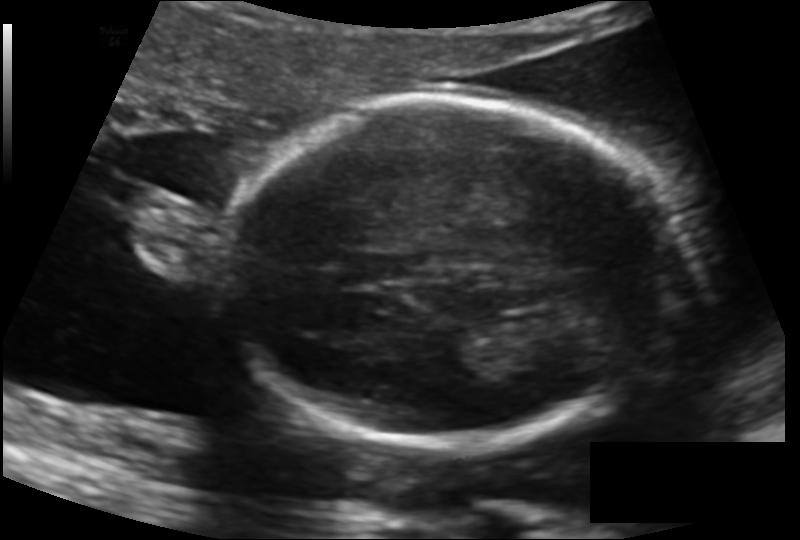
In this fetal head ultrasound, give the bounding box of the fetal head. Image width: 111.0 mm.

[228,95,679,449]